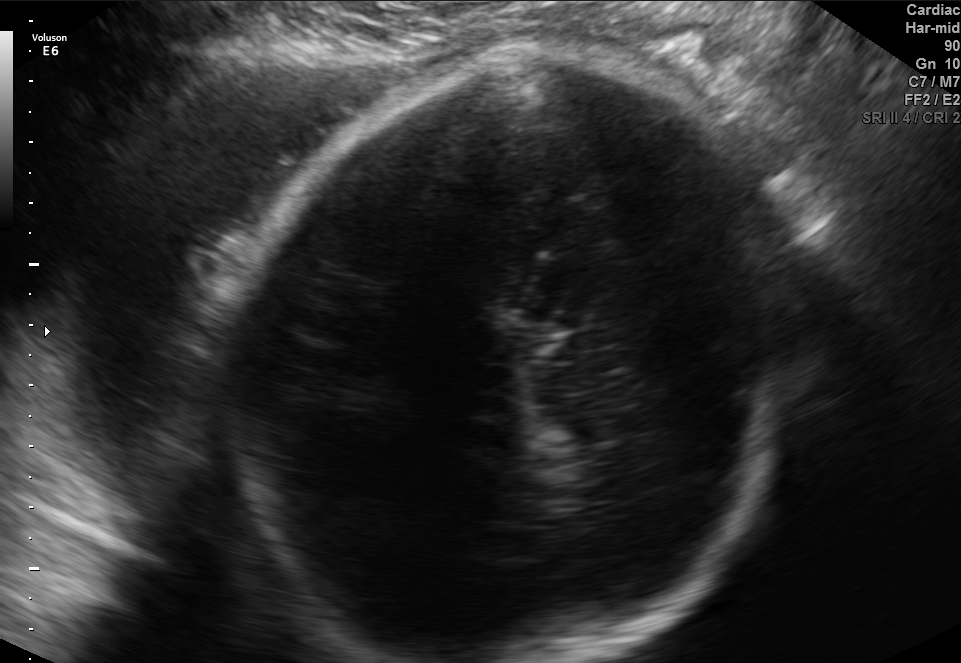
Which standard ultrasound plane is shown: fetal abdomen, fetal brain, fetal femur, fetal thorax, maternal cervix, or other? If it's fetal brain and one of the three standard brain planes (trans-thalamic, trans-cerebellum, trans-ventricular), name which.

Fetal brain (trans-thalamic plane)